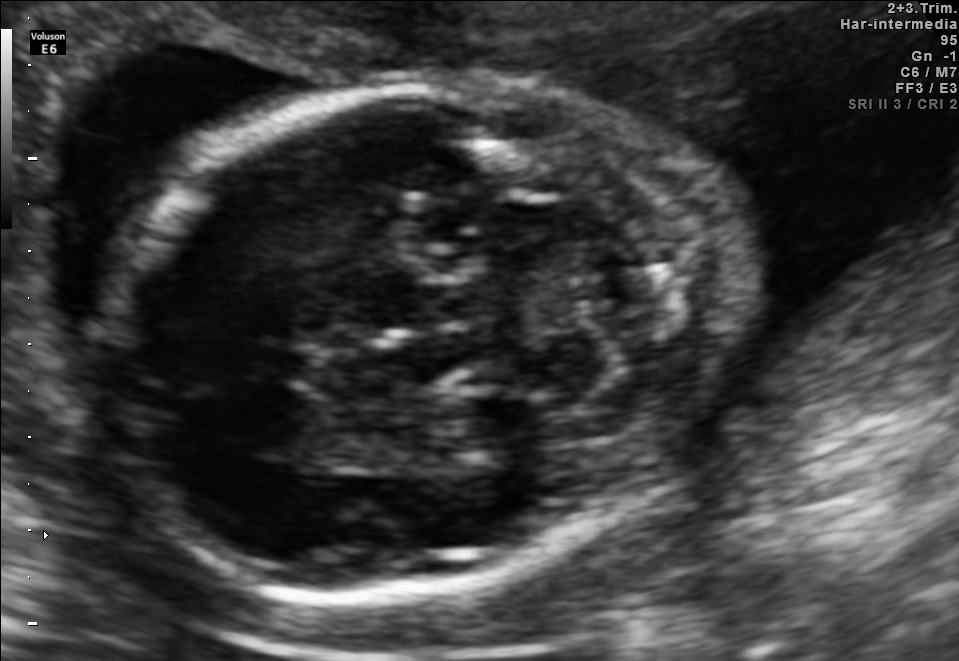
Fetal brain, trans-cerebellum plane. Where is the fetal head?

Head bounding box: [102,78,745,591]